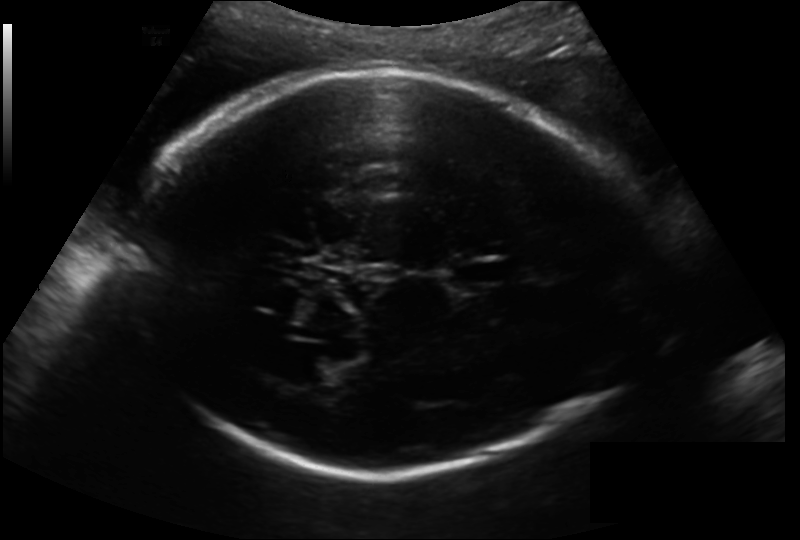
Fetal head ultrasound. Image width: 154.5 mm. Locate the cavum septum pellucidum.

CSP: [450,258,507,287]